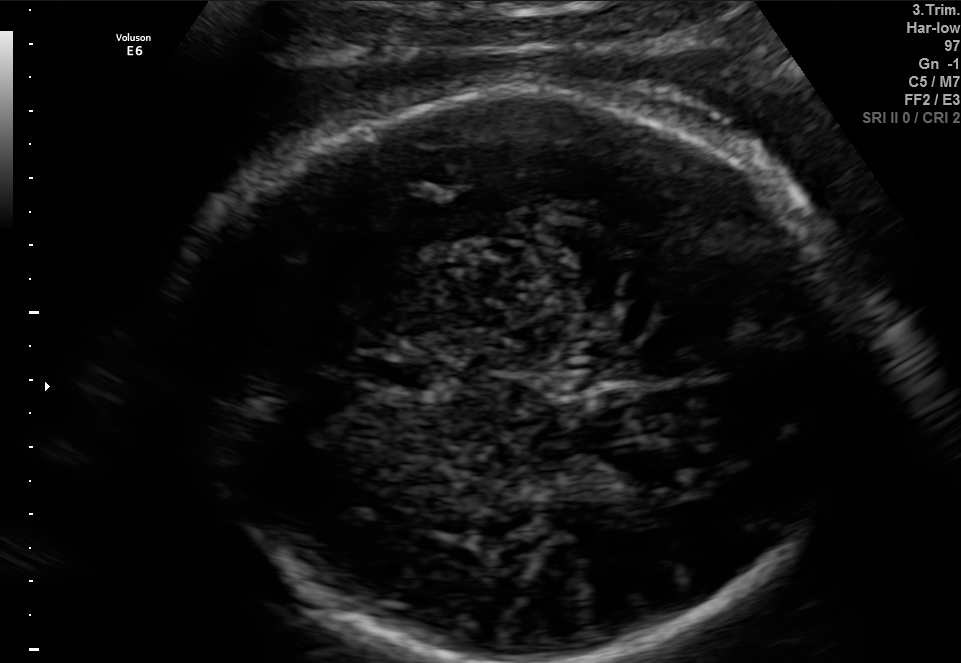
Identify the standard plane in this ultrasound image: fetal abdomen, fetal brain, fetal femur, fetal thorax, maternal cervix, or other. If it's fetal brain and one of the three standard brain planes (trans-thalamic, trans-cerebellum, trans-ventricular), name which.

Fetal brain (trans-thalamic plane)